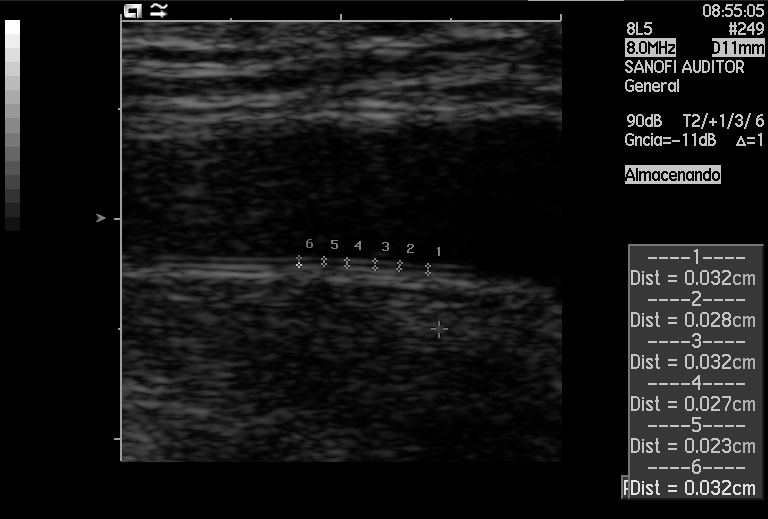
This is a 2D ultrasound frame. Does it show fetal abdomen, fetal brain, fetal femur, fetal thorax, maternal cervix, or other? If it's fetal brain and one of the three standard brain planes (trans-thalamic, trans-cerebellum, trans-ventricular), name which.

Other